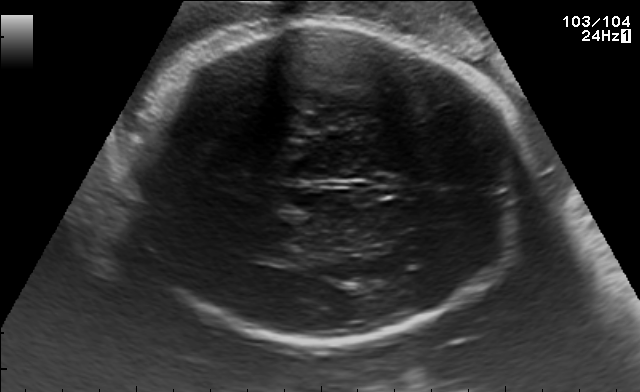
In this fetal brain, trans-thalamic plane, give bounding boxes for the head outline, cavum septum pellucidum (CSP), and lateral ventricle (LV), where visible.

Head: [125,24,530,342]